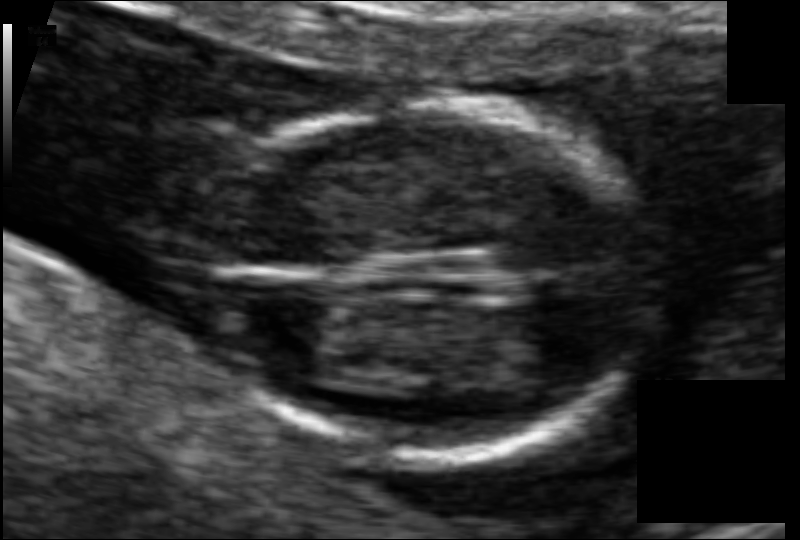
Fetal head ultrasound. Image width: 51.8 mm. Locate the fetal head and, if visible, the cavum septum pellucidum (CSP) and lateral ventricle (LV). Give bounding boxes as [x1,y1,x2,y2].

Head: [194,103,656,460]